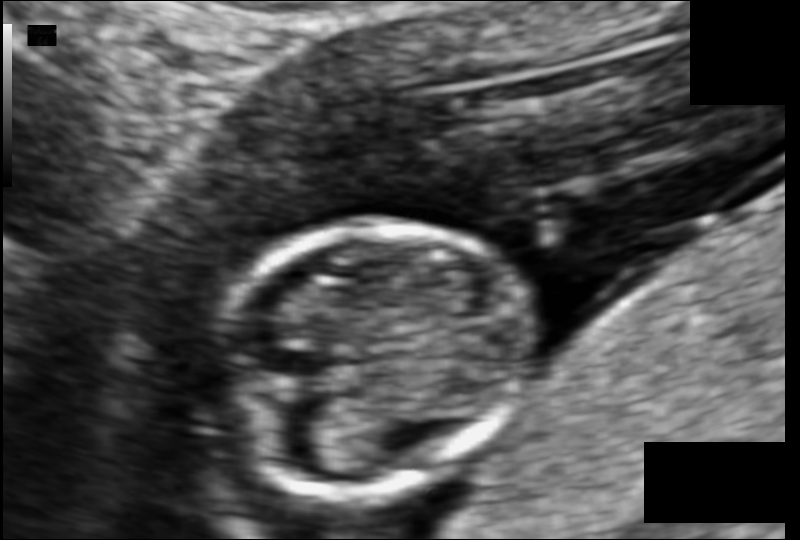
In this fetal head ultrasound, give bounding boxes for the head outline, cavum septum pellucidum (CSP), and lateral ventricle (LV), where visible. Image width: 62.1 mm.

Head: [216,223,532,493]